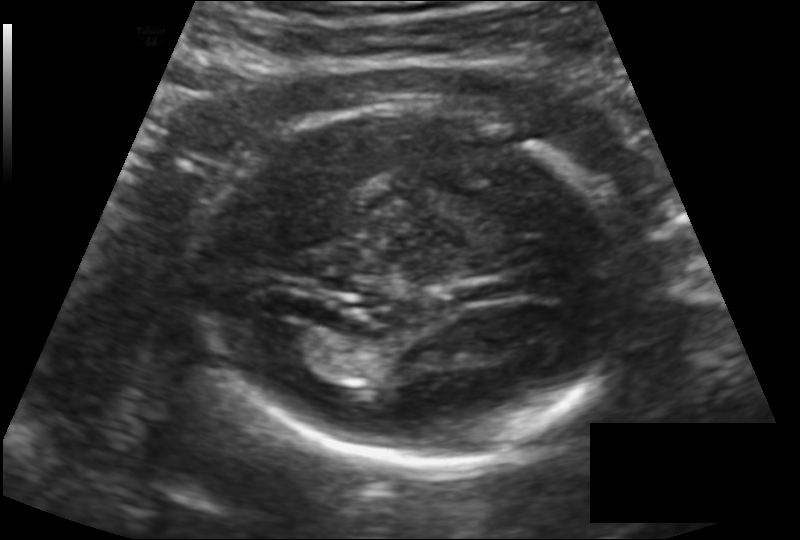
In this fetal head ultrasound, give bounding boxes for the head outline, cavum septum pellucidum (CSP), and lateral ventricle (LV), where visible. Image width: 113.7 mm.

Head: [206,107,627,469]
Lateral ventricle: [257,322,327,369]